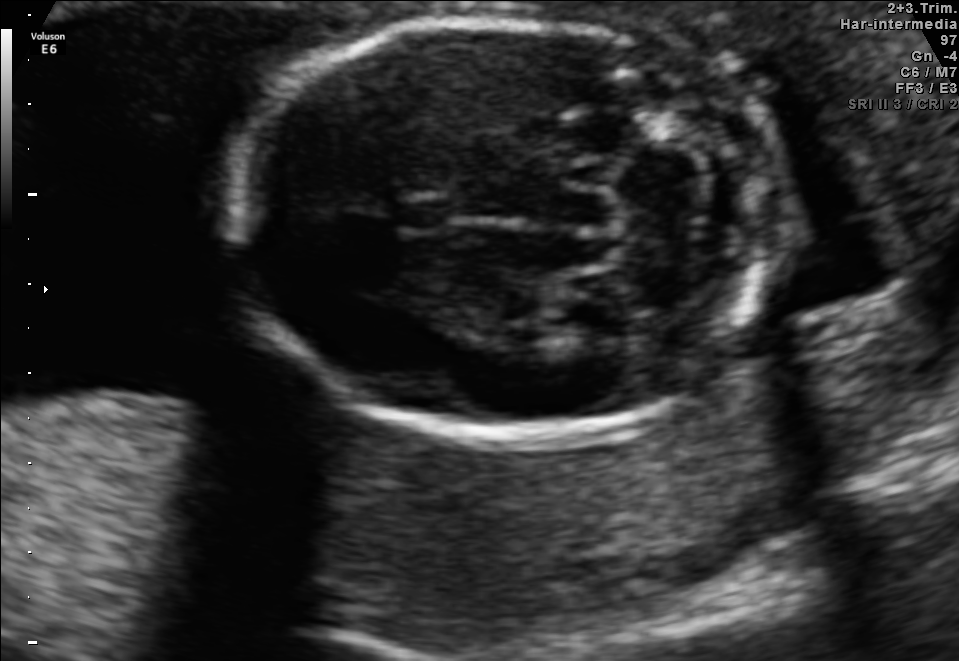
In this fetal brain, trans-cerebellum plane, give the bounding box of the cavum septum pellucidum.

[392,194,455,236]